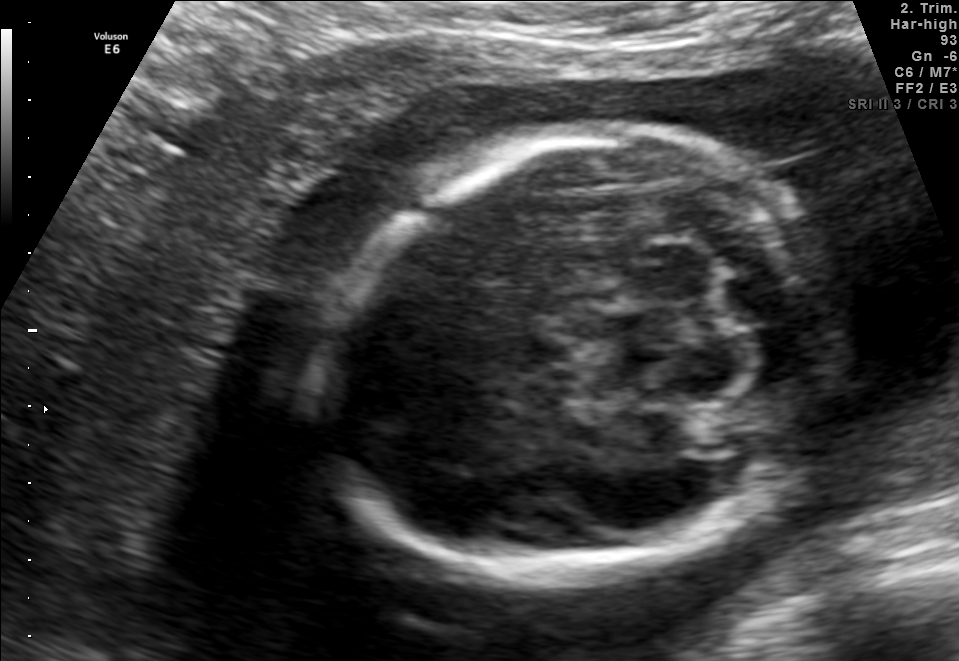
Fetal brain, trans-cerebellum plane. Locate the fetal head.

Head: [323,127,826,582]